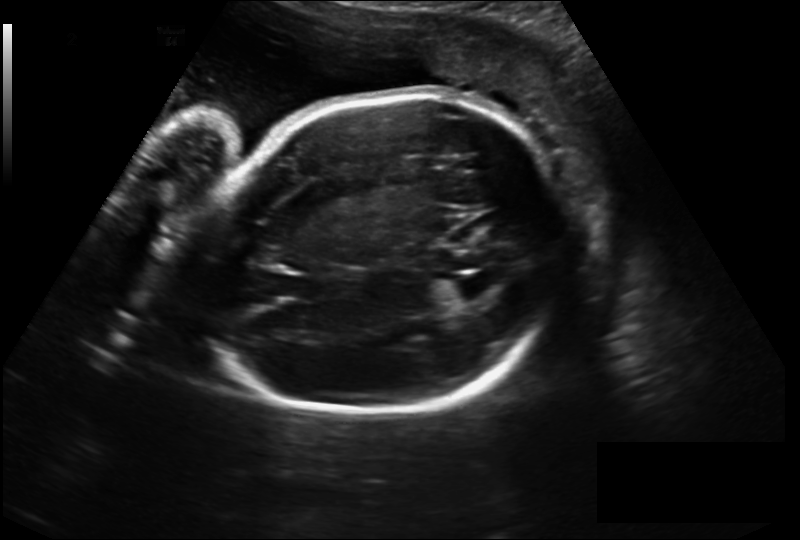
Estimate the fetal head circumference from this 2D ultrasound.

Head circumference: 258.1 mm (image width 184.2 mm).